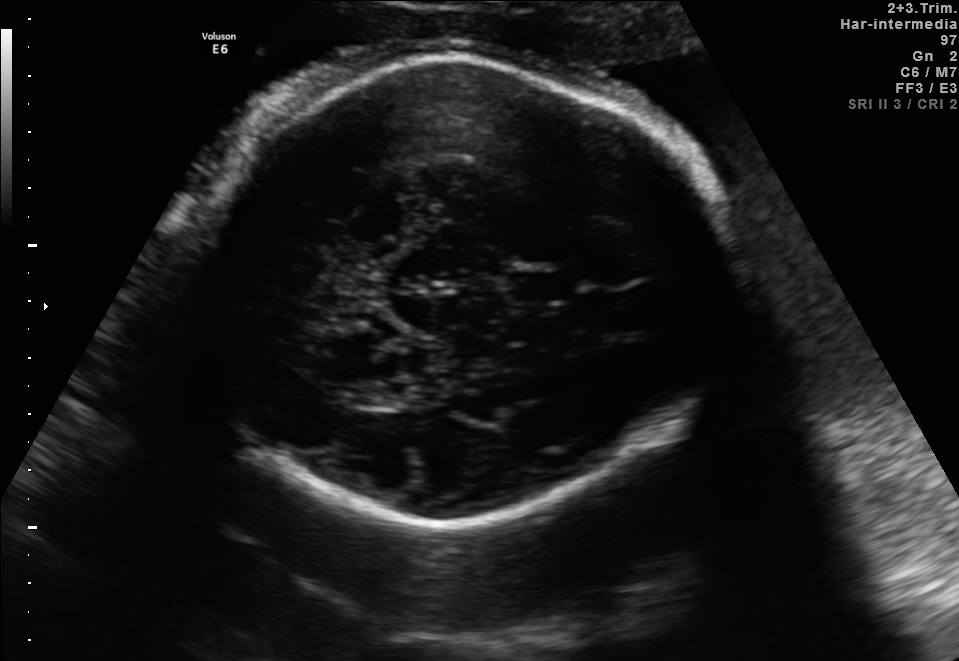
In this fetal brain, trans-thalamic plane, give the bounding box of the fetal head.

[183,54,724,523]